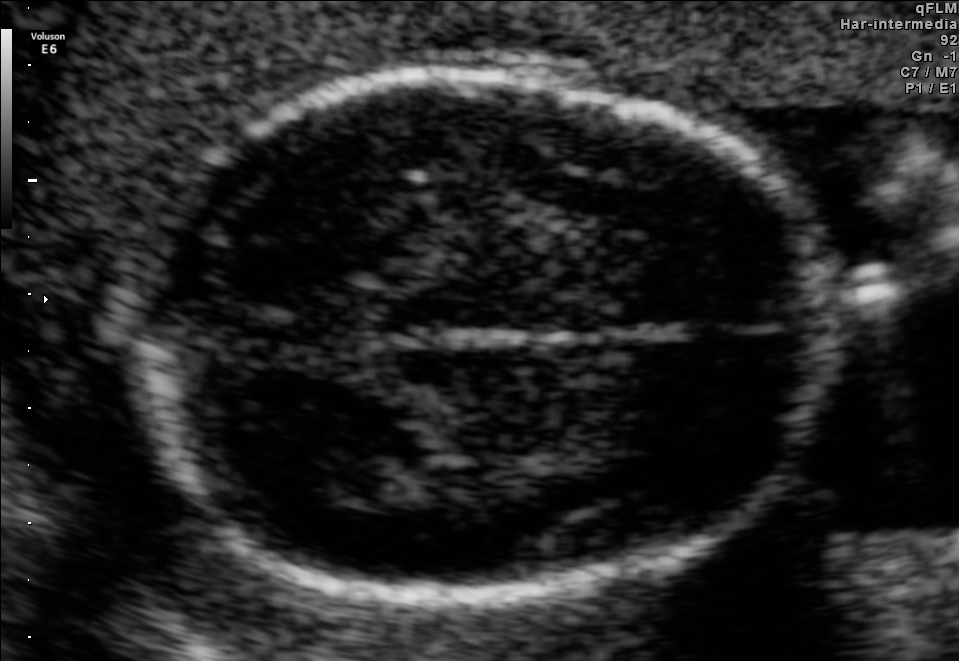
In this fetal brain, trans-thalamic plane, give bounding boxes for the head outline, cavum septum pellucidum (CSP), and lateral ventricle (LV), where visible.

Head: [165,70,822,591]